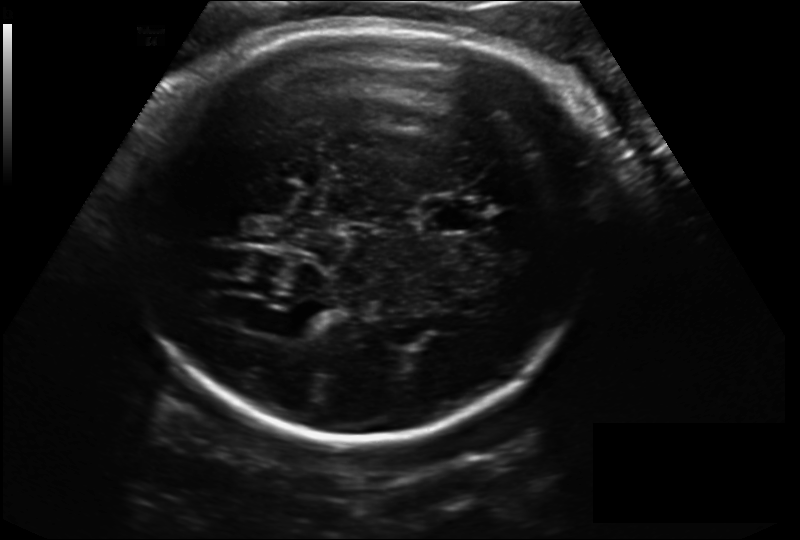
Measure the fetal head circumference shown in this ultrasound image. Image width: 158.7 mm.

Head circumference: 282.8 mm.